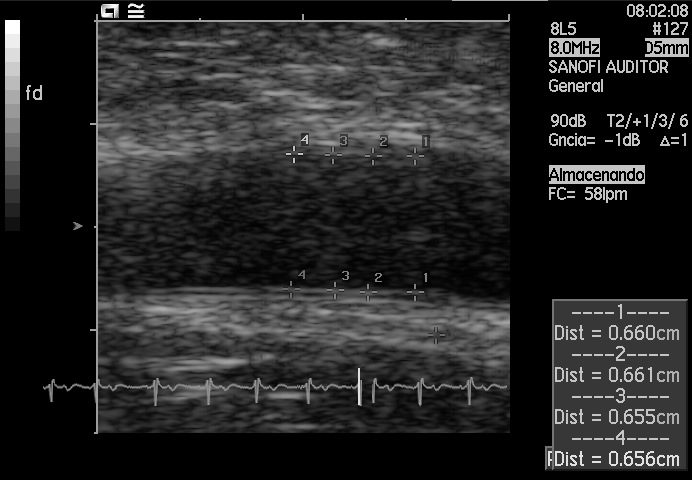
Identify the standard plane in this ultrasound image: fetal abdomen, fetal brain, fetal femur, fetal thorax, maternal cervix, or other. If it's fetal brain and one of the three standard brain planes (trans-thalamic, trans-cerebellum, trans-ventricular), name which.

Other